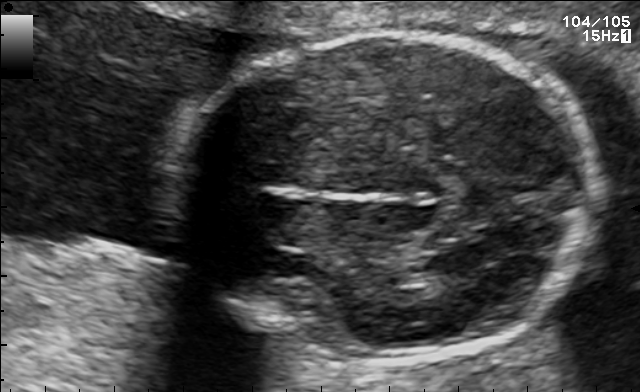
Fetal brain, trans-thalamic plane. Locate the fetal head and, if visible, the cavum septum pellucidum (CSP) and lateral ventricle (LV). Give bounding boxes as [x1,y1,x2,y2].

Head: [166,34,600,364]